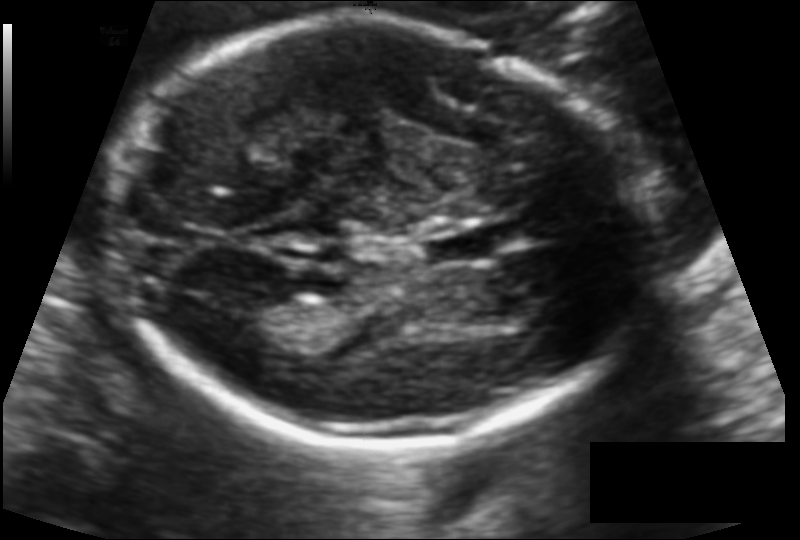
In this fetal head ultrasound, give the bounding box of the fetal head. Image width: 90.9 mm.

[110,20,650,444]